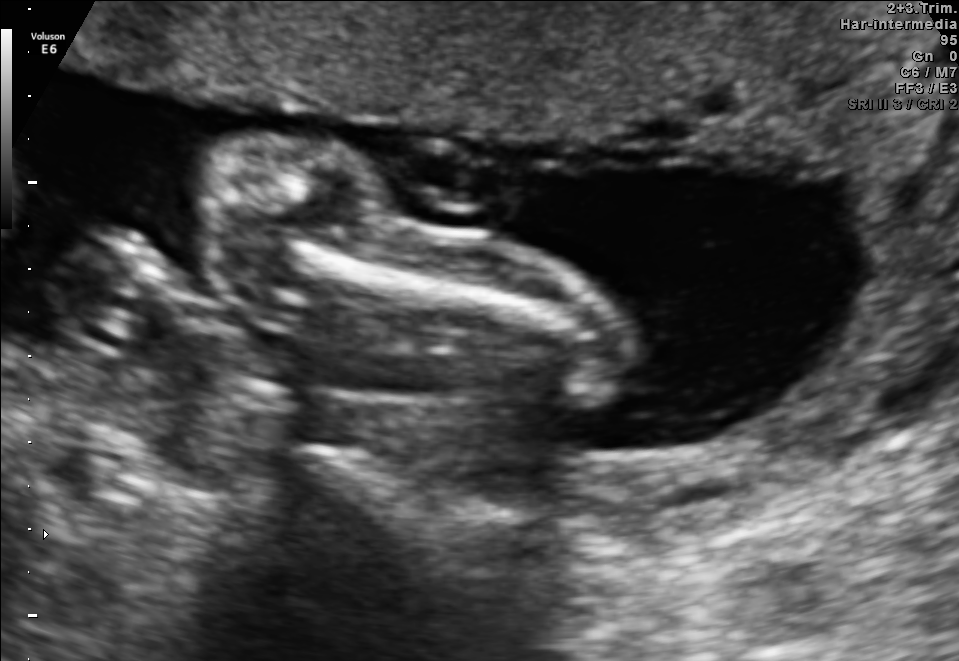
This is a 2D ultrasound frame. Does it show fetal abdomen, fetal brain, fetal femur, fetal thorax, maternal cervix, or other? If it's fetal brain and one of the three standard brain planes (trans-thalamic, trans-cerebellum, trans-ventricular), name which.

Other